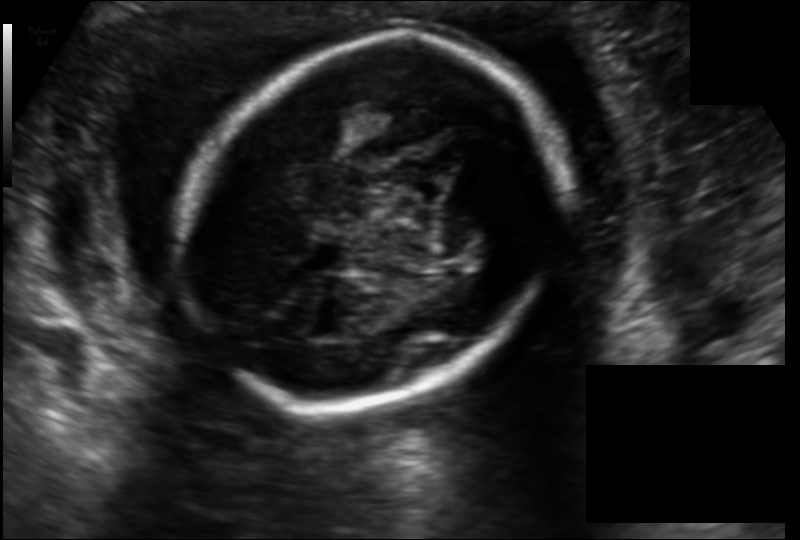
Estimate the fetal head circumference from this 2D ultrasound.

Head circumference: 171.0 mm (image width 112.8 mm).